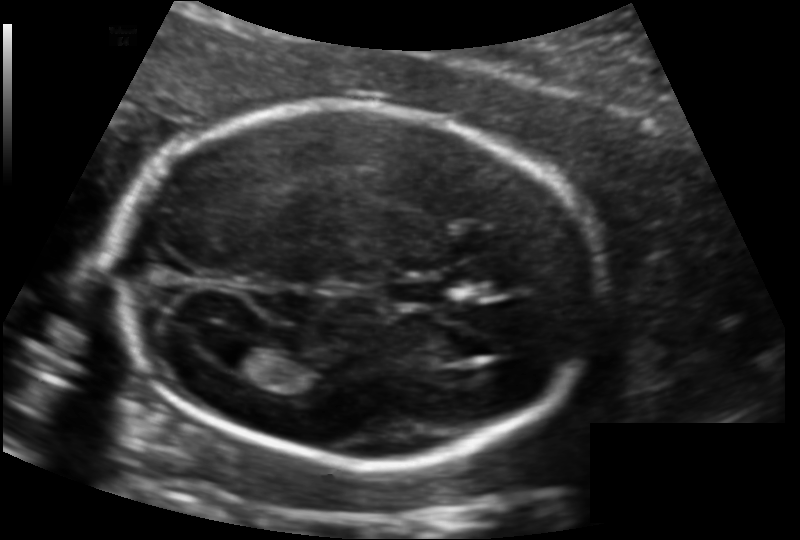
Fetal head ultrasound. Image width: 107.1 mm. Where is the cavum septum pellucidum?

CSP bounding box: [392,278,448,306]